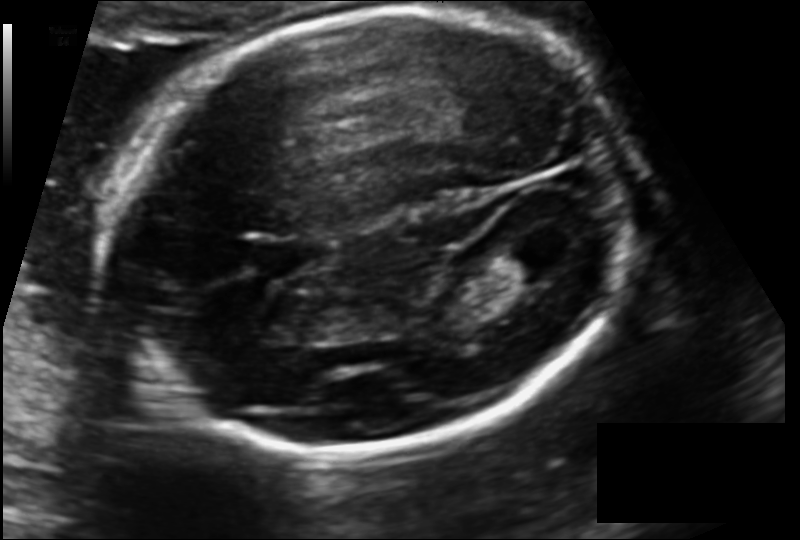
Measure the fetal head circumference shown in this ultrasound image. Image width: 105.5 mm.

Head circumference: 204.9 mm.